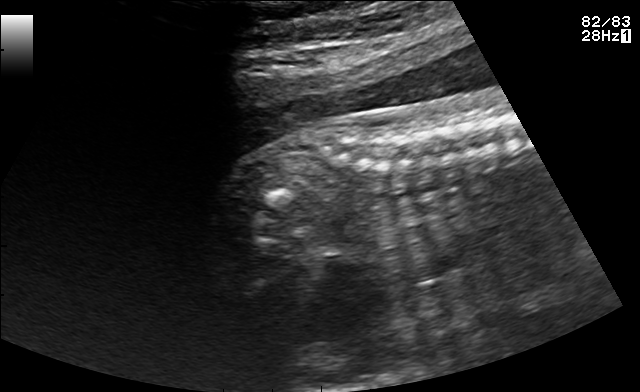
Classify this ultrasound image as one of these — fetal abdomen, fetal brain, fetal femur, fetal thorax, maternal cervix, or other. If it's fetal brain and one of the three standard brain planes (trans-thalamic, trans-cerebellum, trans-ventricular), name which.

Other